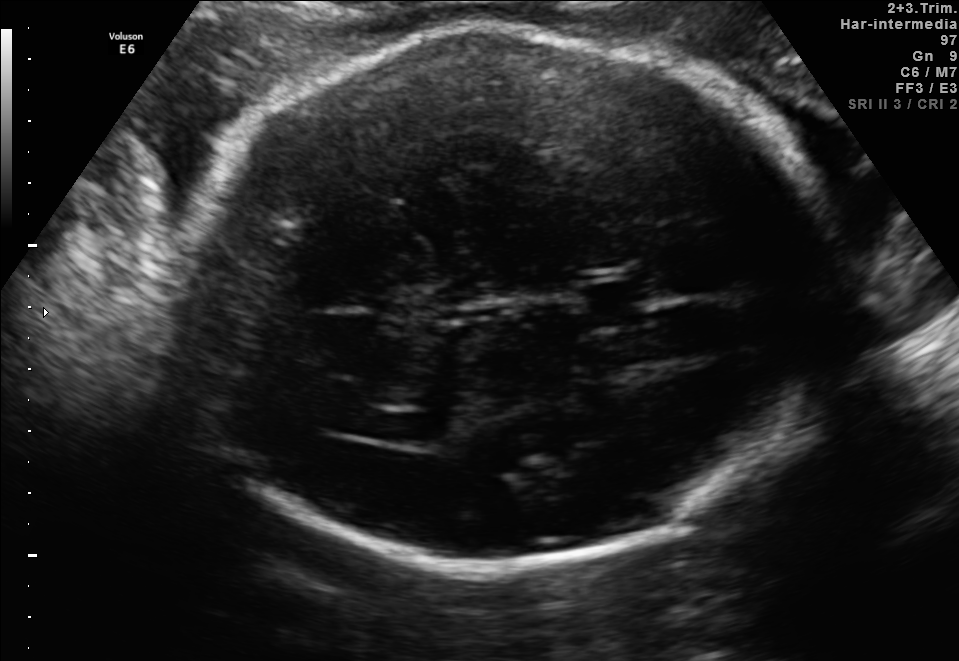
In this fetal brain, trans-ventricular plane, give bounding boxes for the head outline, cavum septum pellucidum (CSP), and lateral ventricle (LV), where visible.

Head: [161,17,856,576]
CSP: [566,267,680,335]
Lateral ventricle: [379,408,461,450]